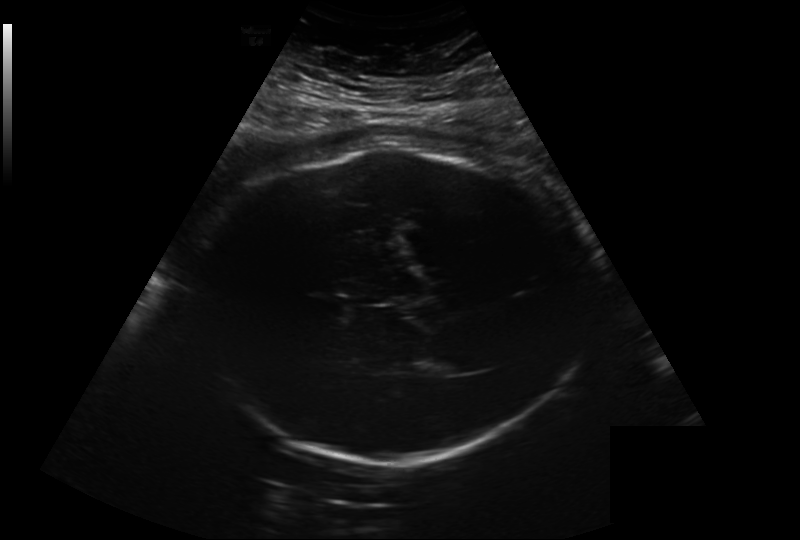
Estimate the fetal head circumference from this 2D ultrasound. Image width: 225.2 mm.

Head circumference: 327.5 mm.